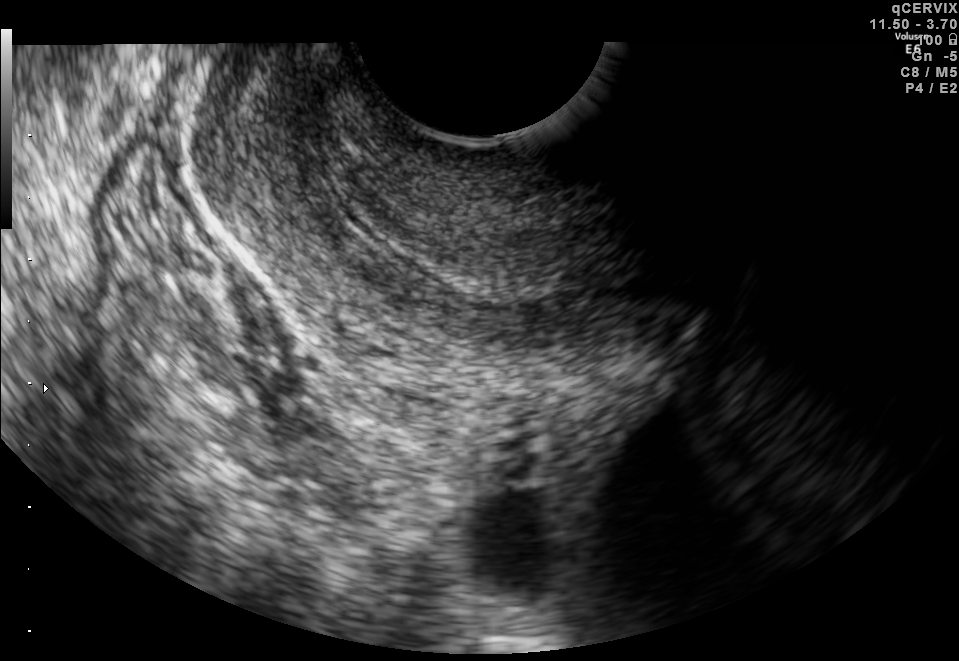
This is a 2D ultrasound frame. Does it show fetal abdomen, fetal brain, fetal femur, fetal thorax, maternal cervix, or other? If it's fetal brain and one of the three standard brain planes (trans-thalamic, trans-cerebellum, trans-ventricular), name which.

Maternal cervix